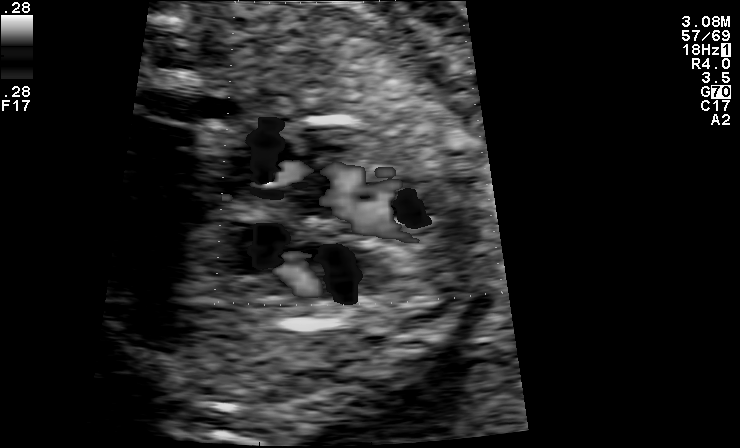
Which standard ultrasound plane is shown: fetal abdomen, fetal brain, fetal femur, fetal thorax, maternal cervix, or other? If it's fetal brain and one of the three standard brain planes (trans-thalamic, trans-cerebellum, trans-ventricular), name which.

Other